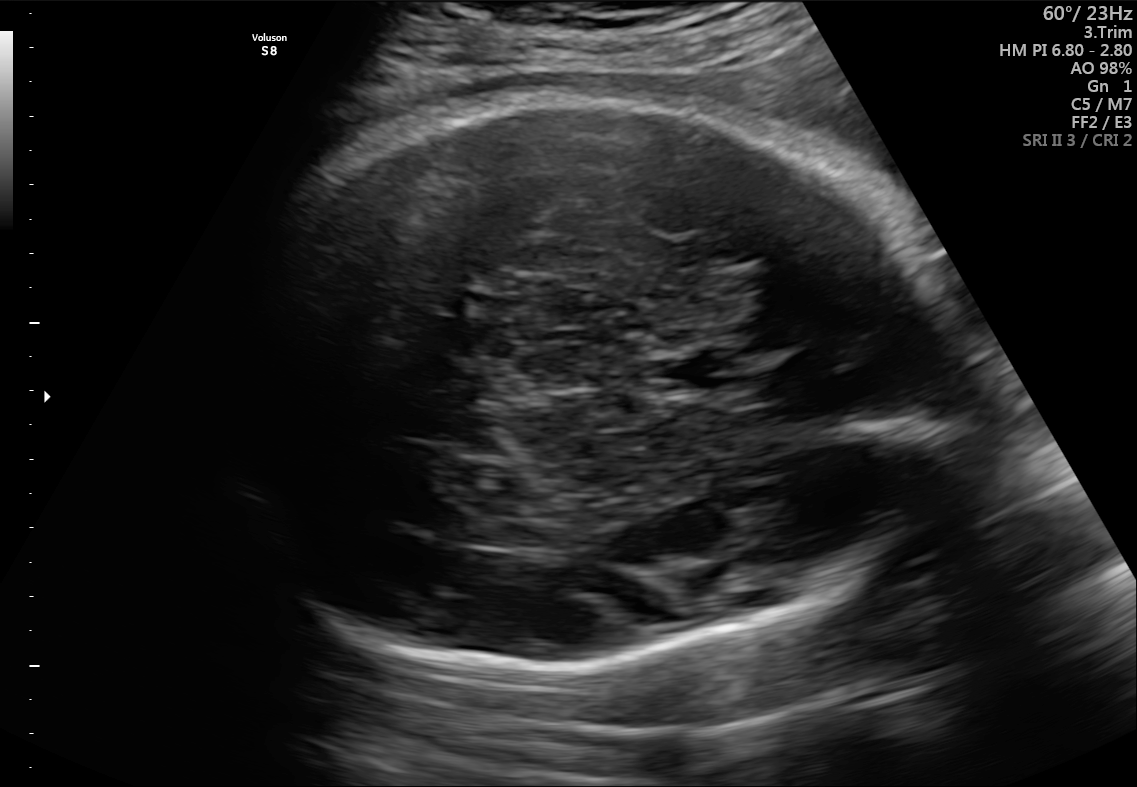
Fetal brain, trans-thalamic plane. Where is the fetal head?

Head bounding box: [215,95,941,670]